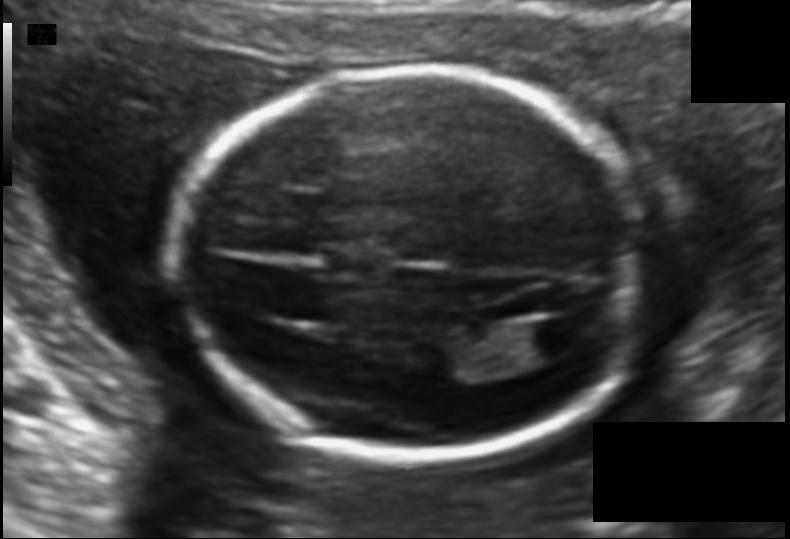
Fetal head ultrasound. Image width: 95.9 mm. Where is the fetal head?

Head bounding box: [178,68,653,459]